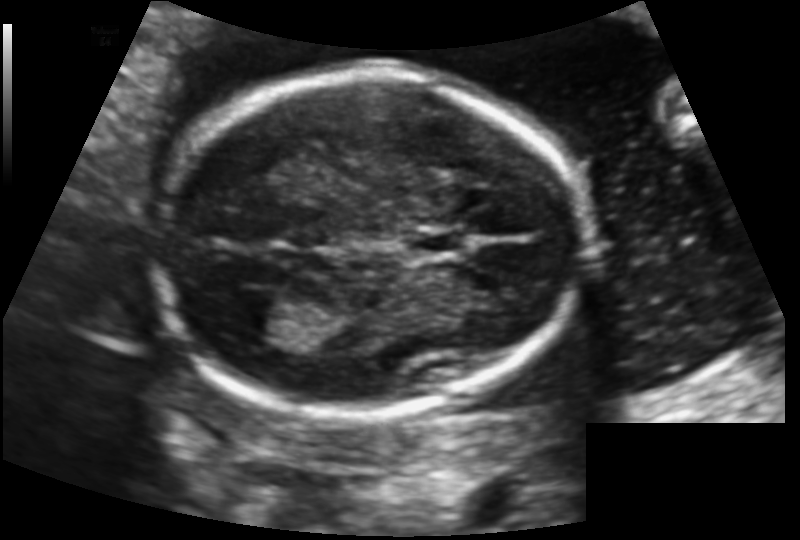
In this fetal head ultrasound, give the bounding box of the cavum septum pellucidum. Image width: 103.6 mm.

[402,228,469,260]